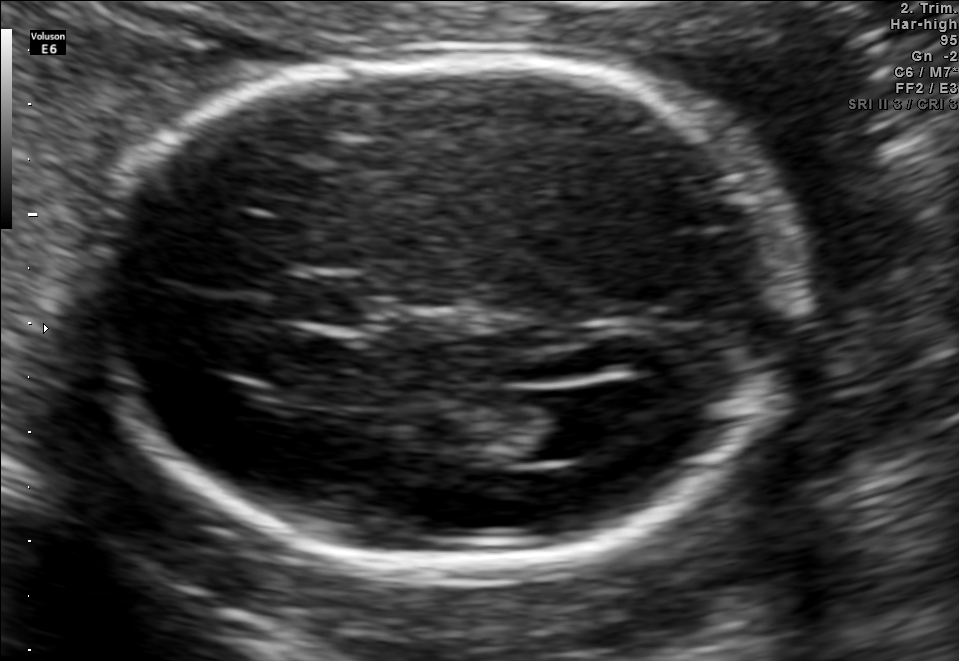
In this fetal brain, trans-ventricular plane, give the bounding box of the lateral ventricle.

[518,386,629,462]